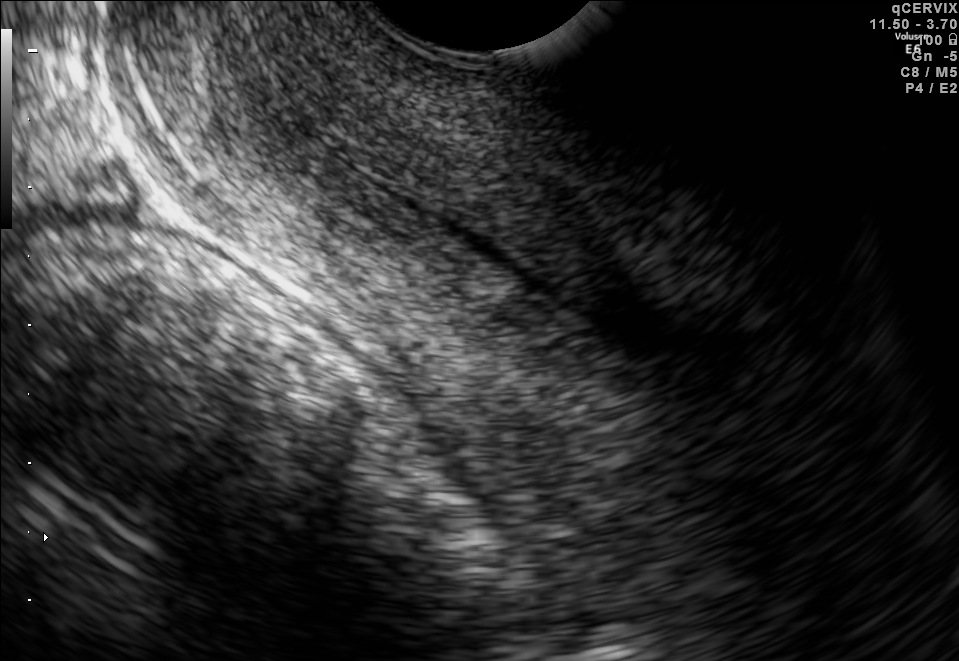
Identify the standard plane in this ultrasound image: fetal abdomen, fetal brain, fetal femur, fetal thorax, maternal cervix, or other. If it's fetal brain and one of the three standard brain planes (trans-thalamic, trans-cerebellum, trans-ventricular), name which.

Maternal cervix